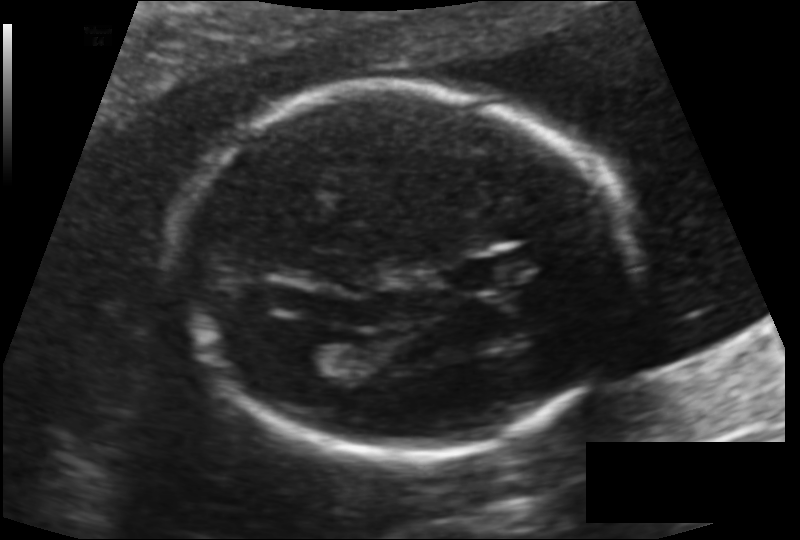
Fetal head ultrasound. Image width: 104.6 mm. Where is the fetal head?

Head bounding box: [190,92,628,457]